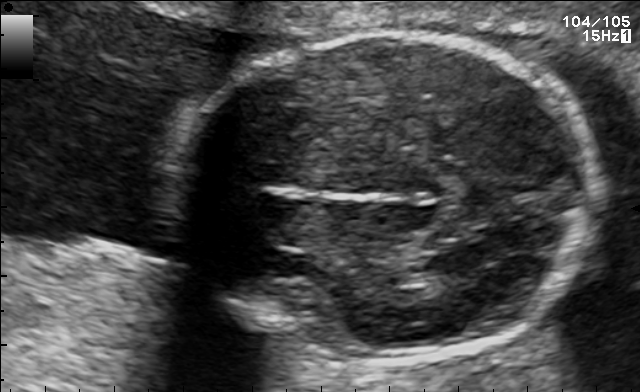
In this fetal brain, trans-thalamic plane, give the bounding box of the fetal head.

[166,34,600,364]